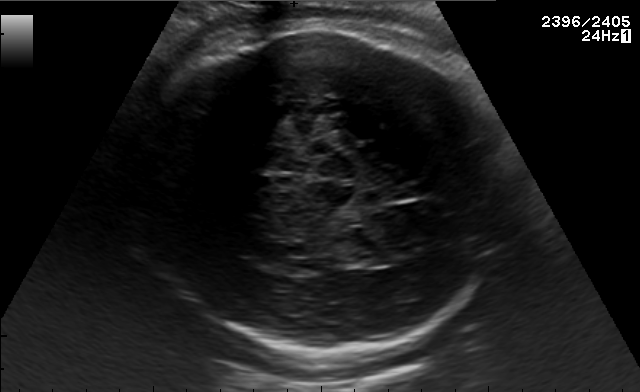
Fetal brain, trans-thalamic plane. Locate the fetal head.

Head: [139,27,506,353]